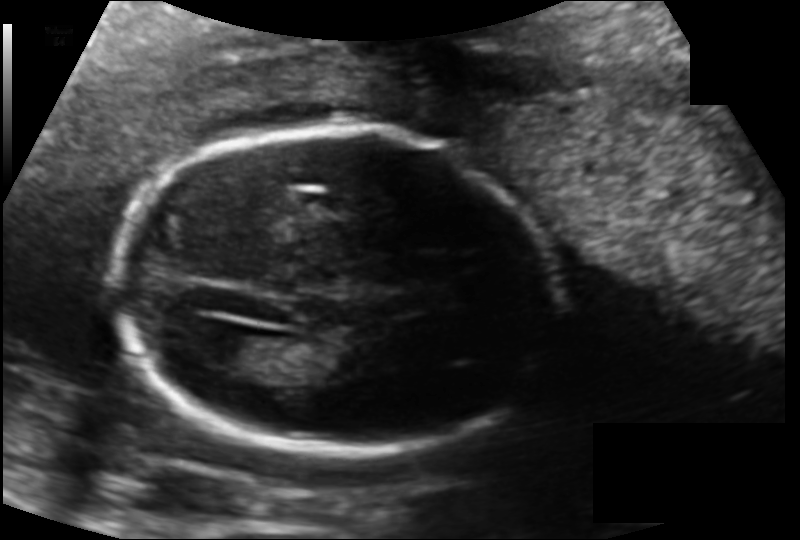
Measure the fetal head circumference shown in this ultrasound image. Image width: 107.0 mm.

Head circumference: 167.5 mm.